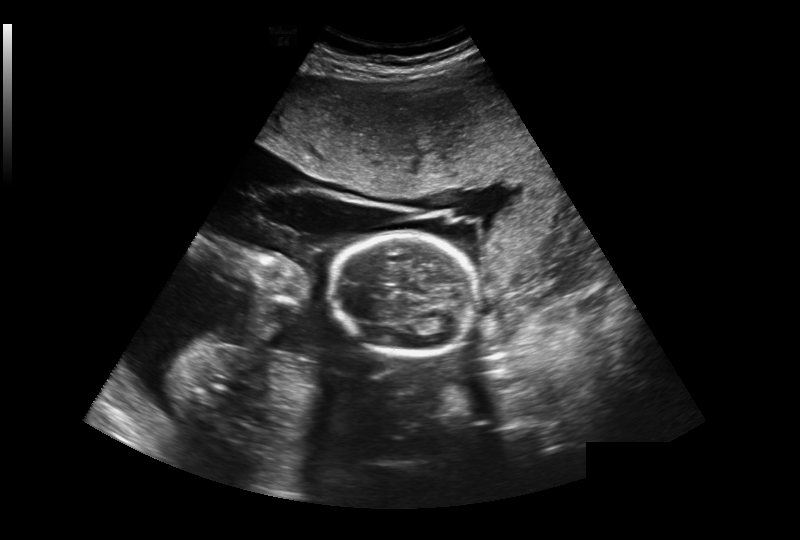
Fetal head ultrasound. Image width: 314.6 mm. Locate the cavum septum pellucidum.

CSP: [370,282,397,298]